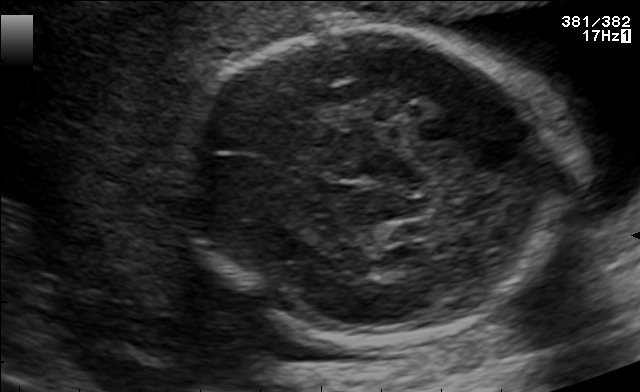
Fetal brain, trans-thalamic plane. Where is the fetal head?

Head bounding box: [180,26,557,342]